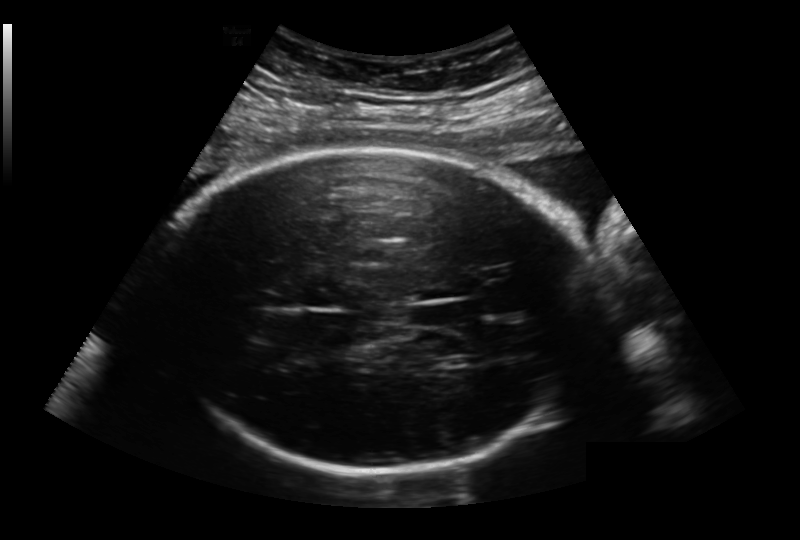
Estimate the fetal head circumference from this 2D ultrasound.

Head circumference: 294.1 mm (image width 188.7 mm).